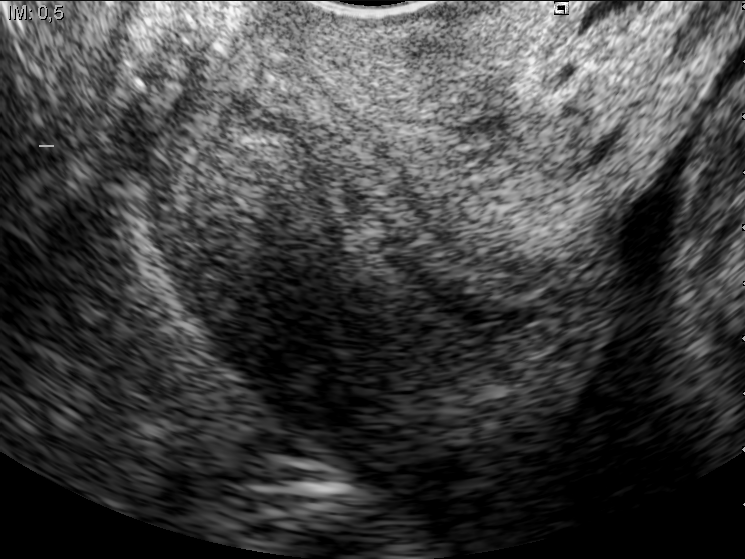
Which standard ultrasound plane is shown: fetal abdomen, fetal brain, fetal femur, fetal thorax, maternal cervix, or other? If it's fetal brain and one of the three standard brain planes (trans-thalamic, trans-cerebellum, trans-ventricular), name which.

Maternal cervix